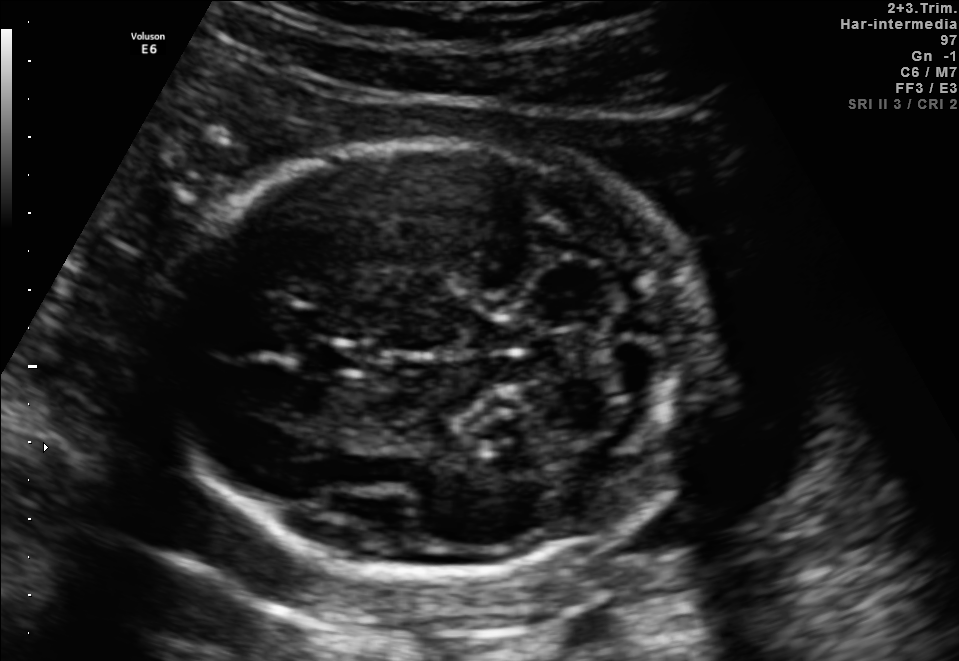
In this fetal brain, trans-cerebellum plane, give the bounding box of the fetal head.

[163,141,712,570]